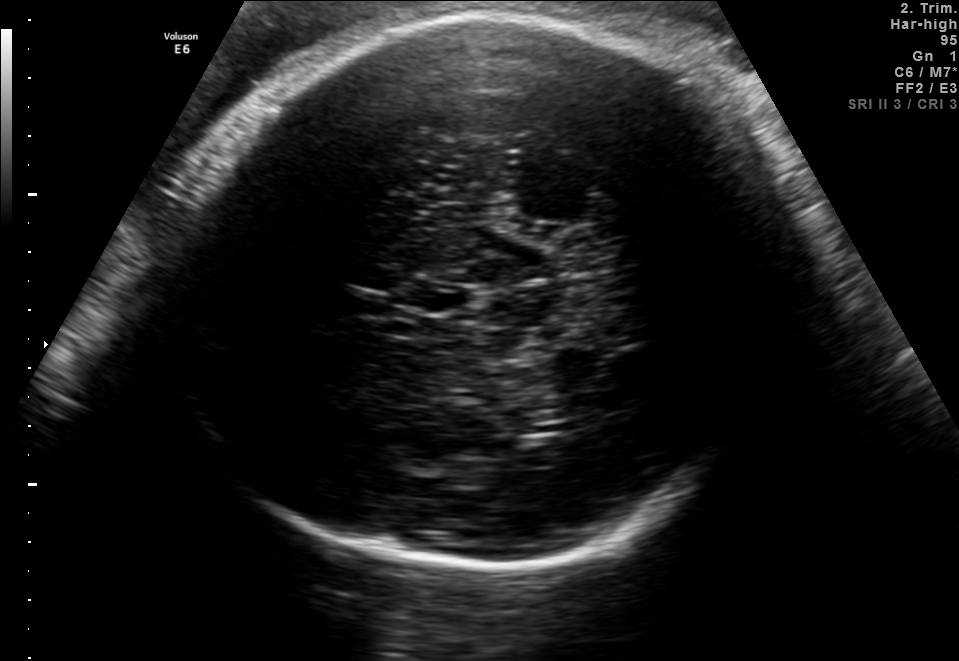
Fetal brain, trans-thalamic plane. Where is the fetal head?

Head bounding box: [169,15,780,578]